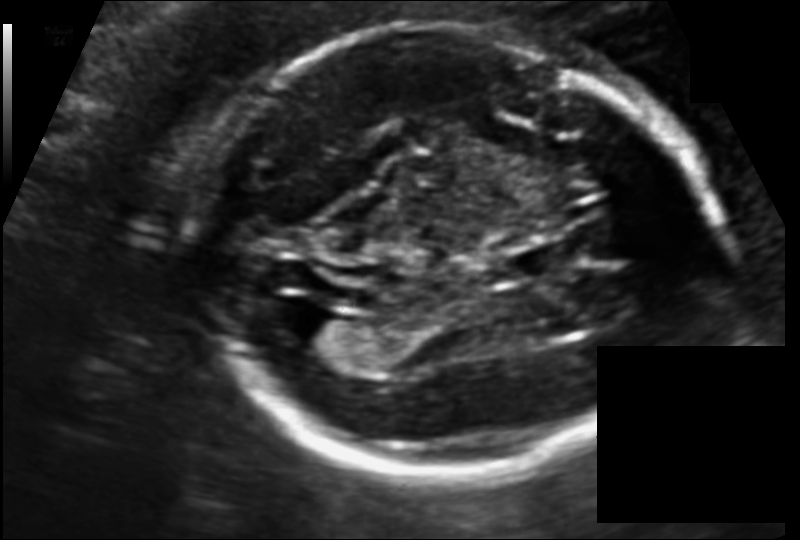
Fetal head ultrasound. Image width: 94.5 mm. Where is the lateral ventricle?

Lateral ventricle bounding box: [284,302,357,362]